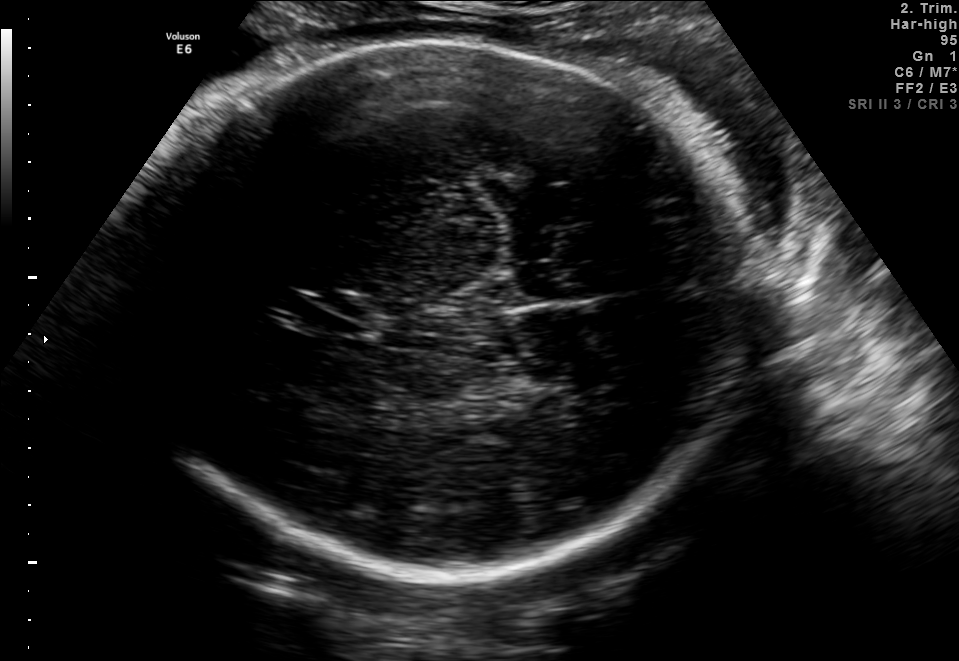
In this fetal brain, trans-thalamic plane, give bounding boxes for the head outline, cavum septum pellucidum (CSP), and lateral ventricle (LV), where visible.

Head: [124,43,749,576]